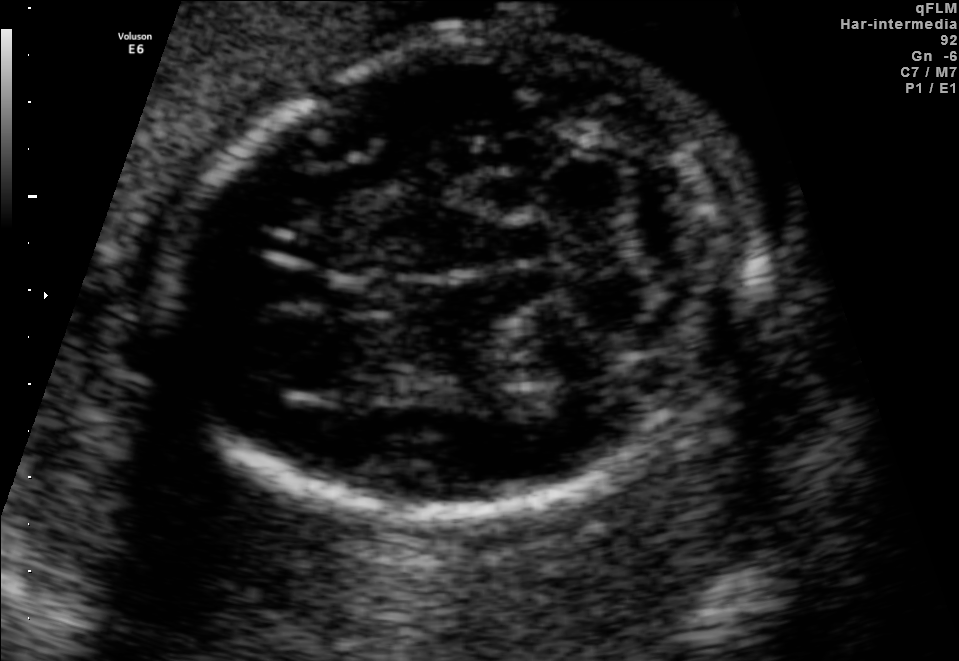
In this fetal brain, trans-cerebellum plane, give bounding boxes for the head outline, cavum septum pellucidum (CSP), and lateral ventricle (LV), where visible.

Head: [180,38,749,517]